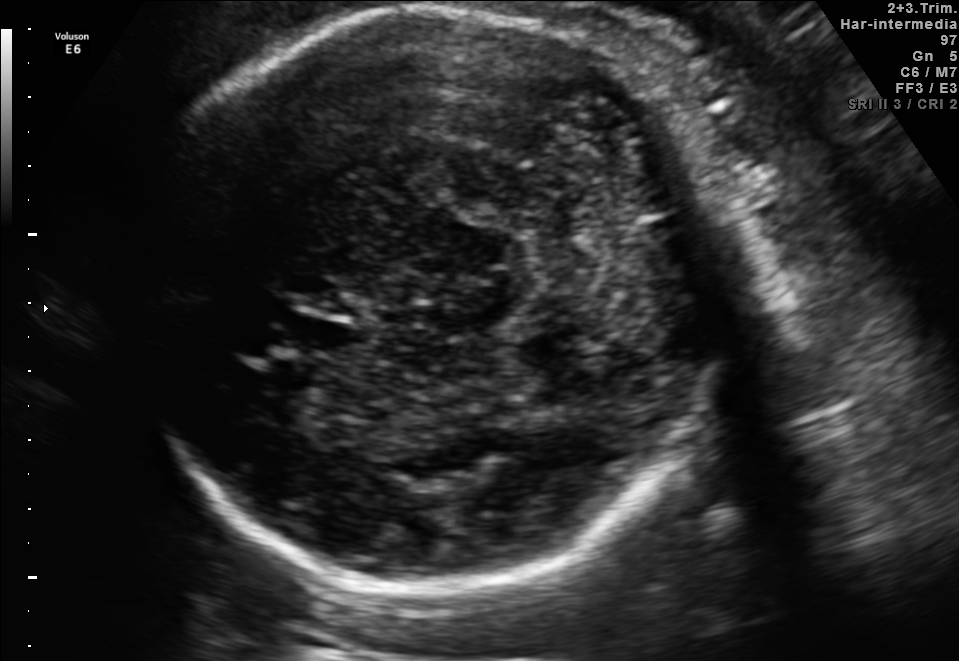
Fetal brain, trans-cerebellum plane. Locate the fetal head.

Head: [127,8,744,587]